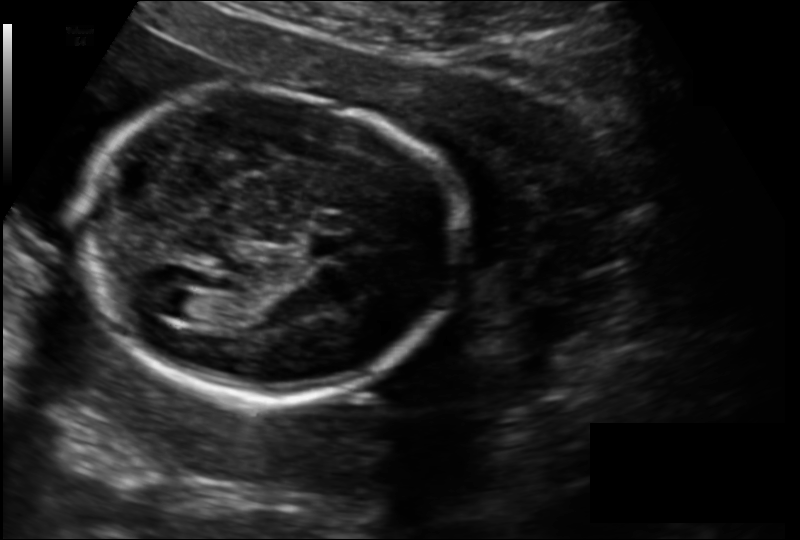
Fetal head ultrasound. Image width: 119.1 mm. Locate the fetal head.

Head: [73,90,456,399]